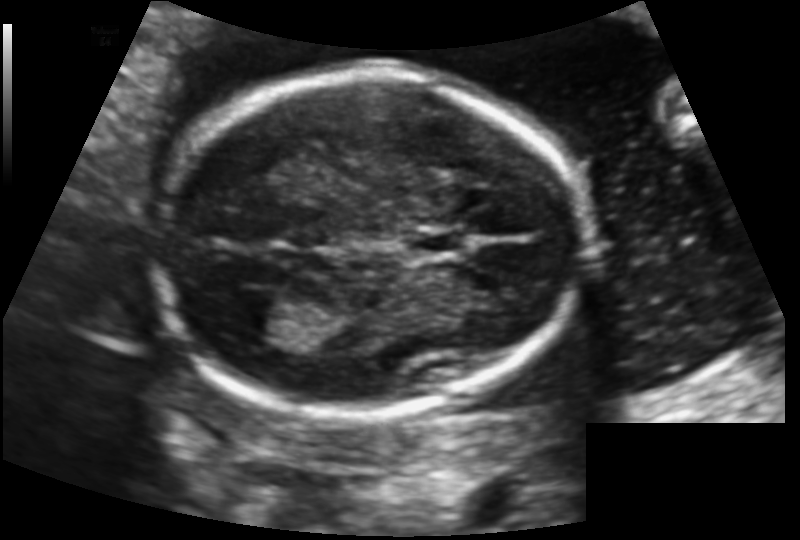
Fetal head ultrasound. Image width: 103.6 mm. Give [x1,y1,x2,y2] bounding boxes for each visible structure among: fetal head, CSP, LV.

Head: [152,68,585,413]
CSP: [402,228,469,260]
Lateral ventricle: [232,294,301,341]